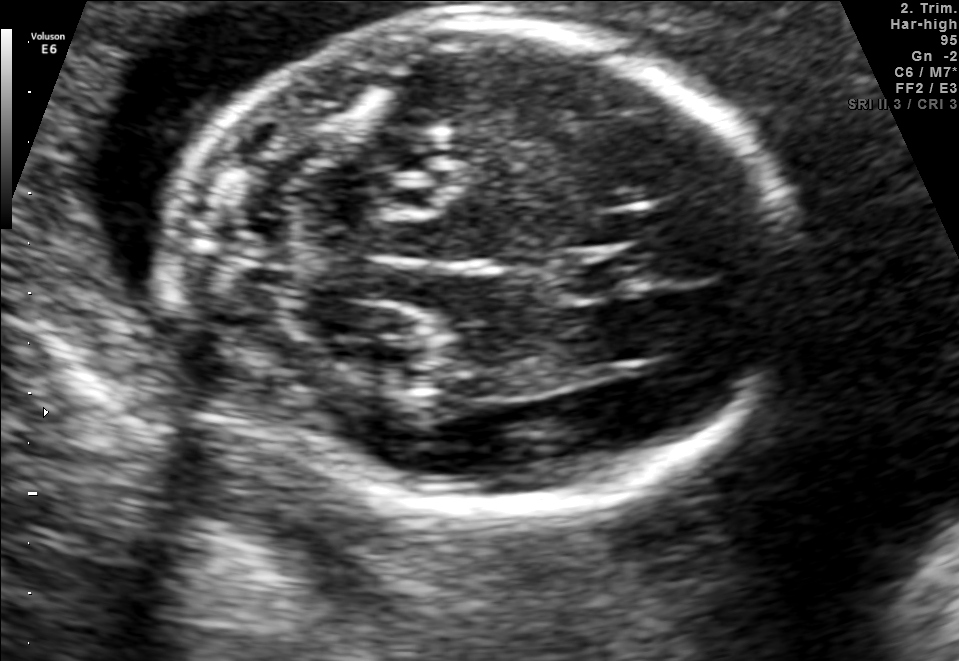
Fetal brain, trans-cerebellum plane. Give [x1,y1,x2,y2] bounding boxes for each visible structure among: fetal head, CSP, LV.

Head: [178,18,785,511]
CSP: [551,244,649,303]